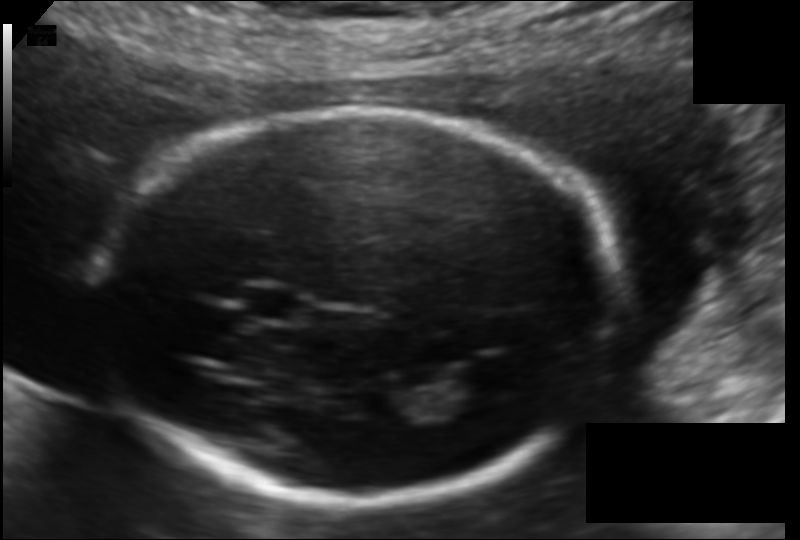
In this fetal head ultrasound, give the bounding box of the fetal head. Image width: 96.1 mm.

[99,113,619,501]